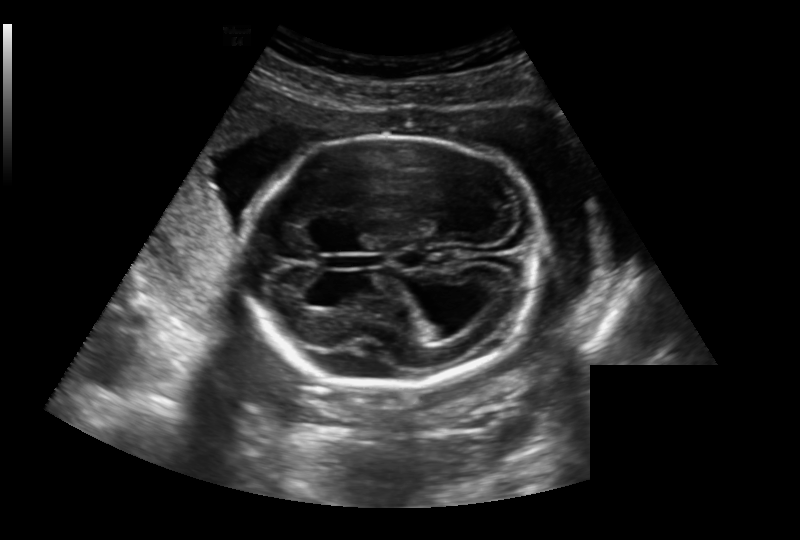
From this fetal ultrasound, estimate the head circumference (image width 188.6 mm).

Head circumference: 210.9 mm.